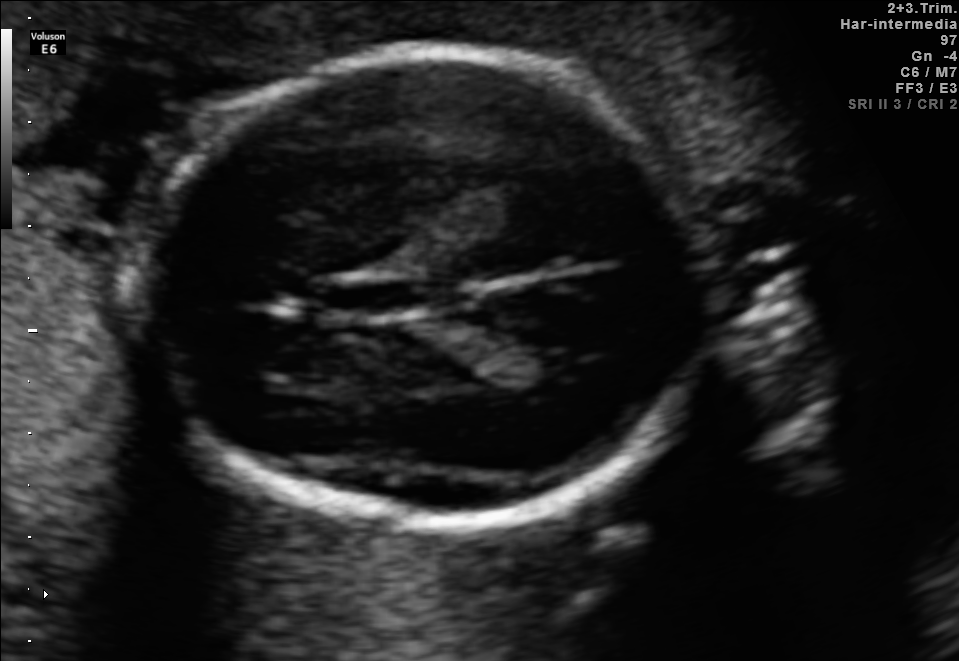
Fetal brain, trans-thalamic plane. Locate the fetal head.

Head: [127,53,708,514]